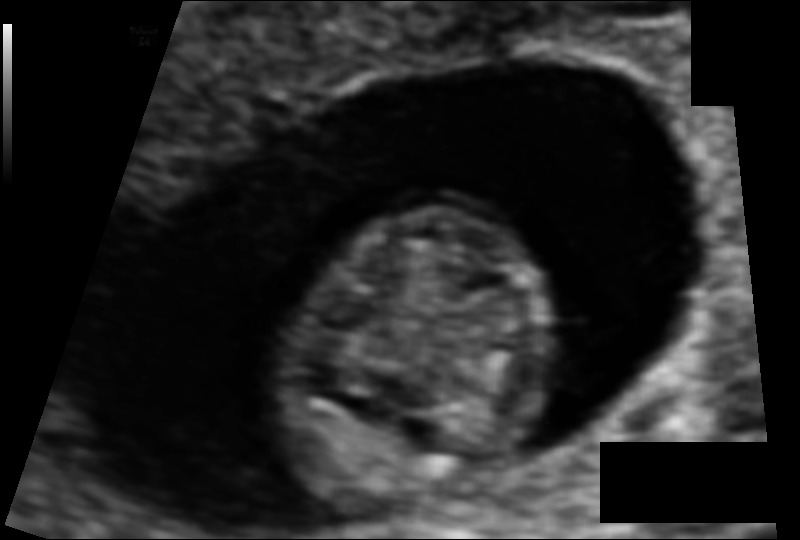
Measure the fetal head circumference shown in this ultrasound image. Image width: 58.4 mm.

Head circumference: 67.1 mm.